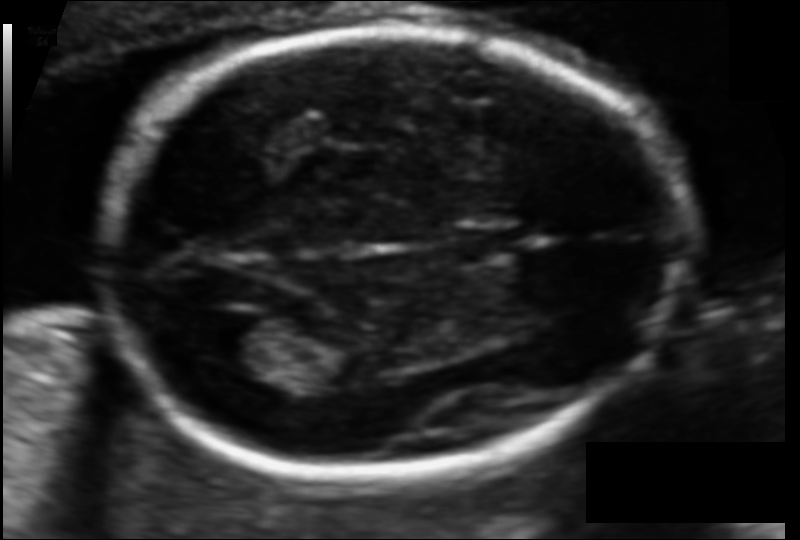
In this fetal head ultrasound, give the bounding box of the lateral ventricle. Image width: 77.8 mm.

[188,309,266,363]